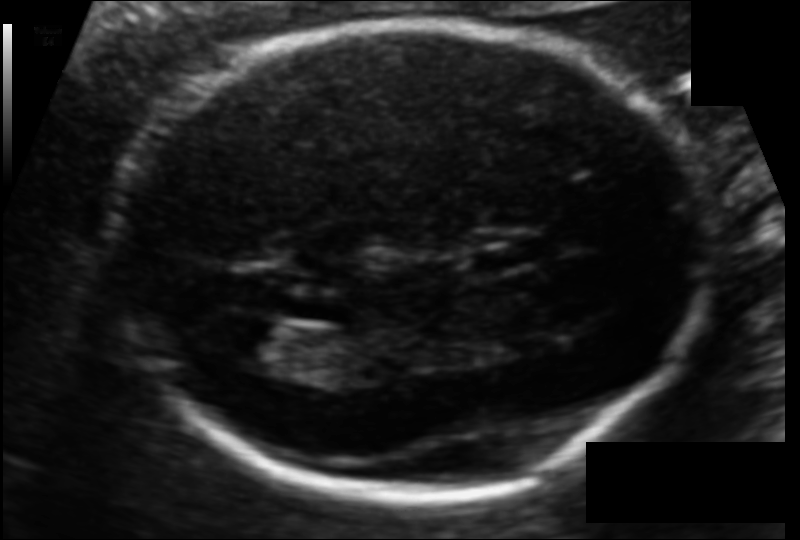
From this fetal ultrasound, estimate the head circumference (image width 85.1 mm).

Head circumference: 182.9 mm.